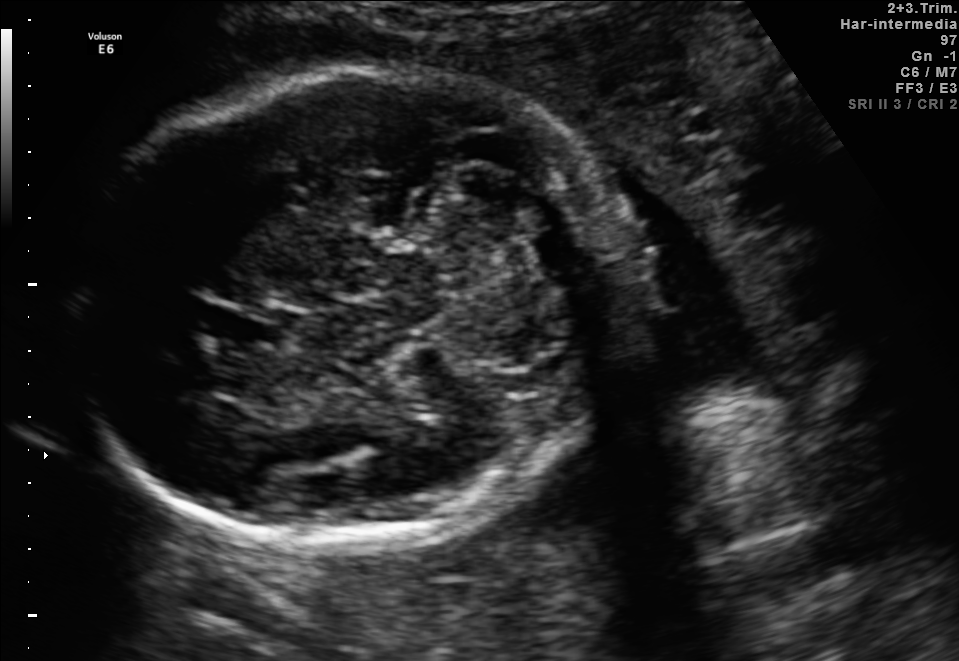
Fetal brain, trans-cerebellum plane. Locate the fetal head and, if visible, the cavum septum pellucidum (CSP) and lateral ventricle (LV). Give bounding boxes as [x1,y1,x2,y2].

Head: [76,68,625,543]
CSP: [198,297,286,357]